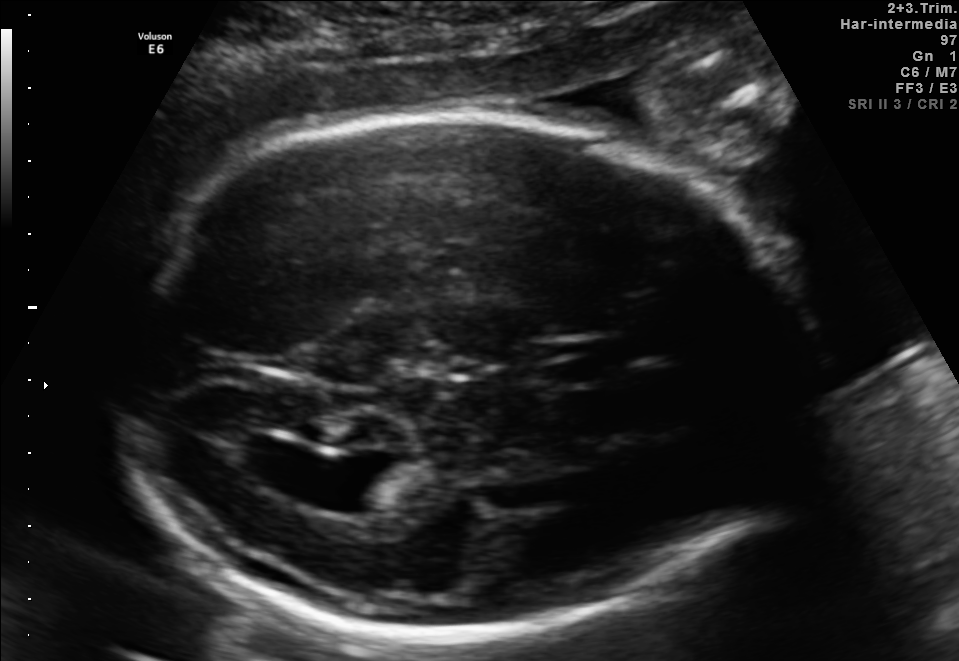
Fetal brain, trans-ventricular plane. Locate the fetal head and, if visible, the cavum septum pellucidum (CSP) and lateral ventricle (LV). Give bounding boxes as [x1,y1,x2,y2].

Head: [85,107,826,646]
Lateral ventricle: [291,451,385,514]